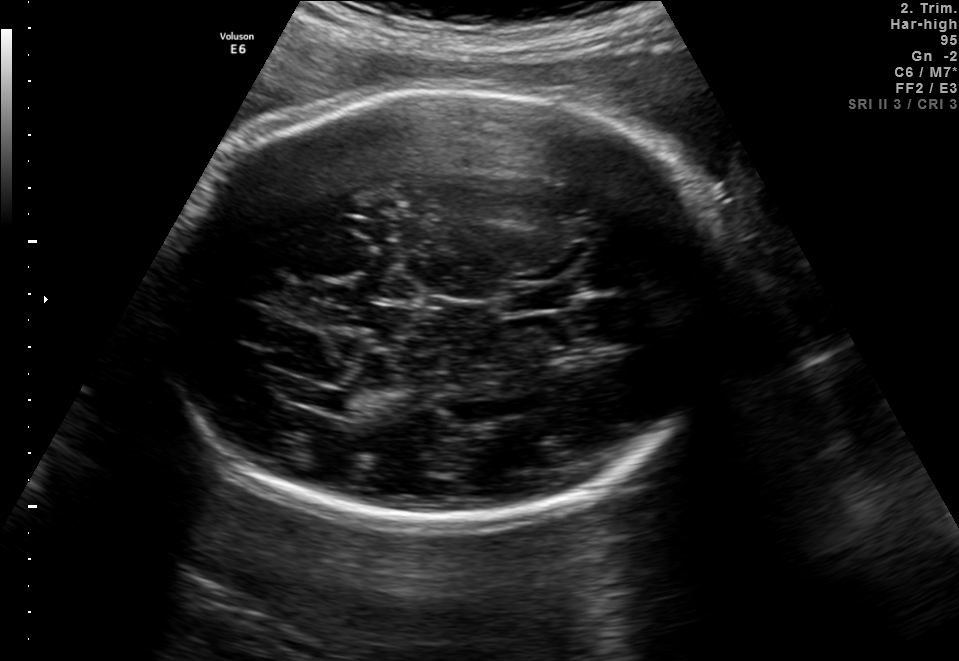
In this fetal brain, trans-thalamic plane, give the bounding box of the cavum septum pellucidum.

[504,284,568,312]